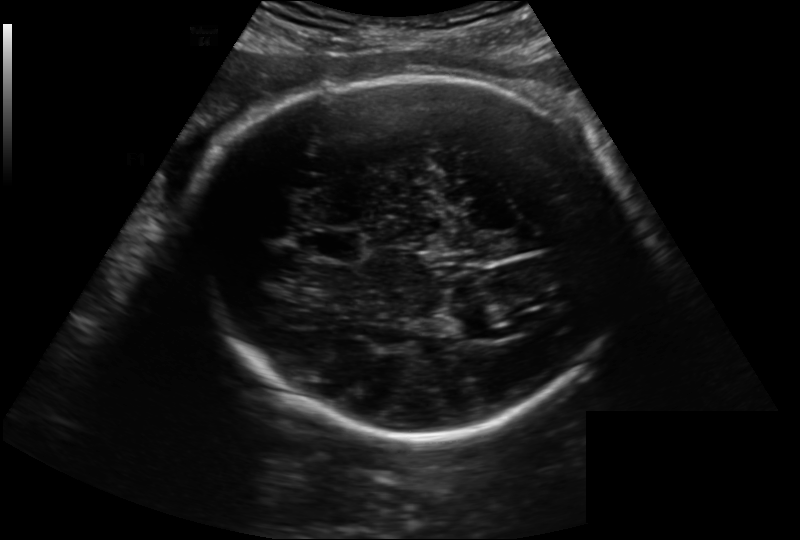
Estimate the fetal head circumference from this 2D ultrasound.

Head circumference: 292.2 mm (image width 177.3 mm).